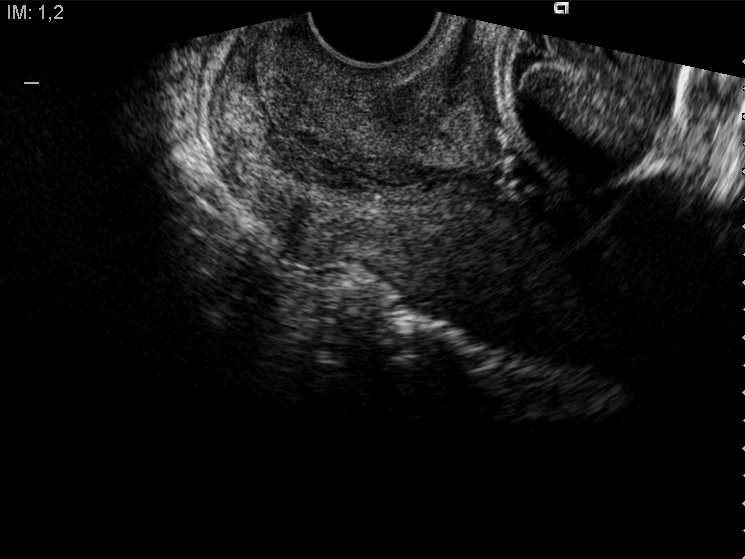
Which standard ultrasound plane is shown: fetal abdomen, fetal brain, fetal femur, fetal thorax, maternal cervix, or other? If it's fetal brain and one of the three standard brain planes (trans-thalamic, trans-cerebellum, trans-ventricular), name which.

Maternal cervix